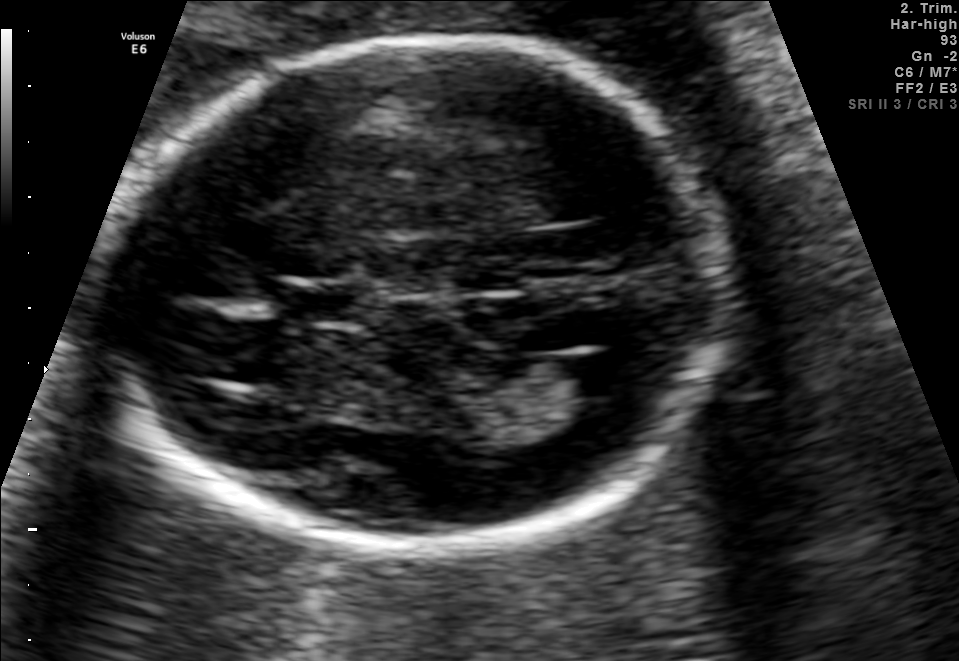
In this fetal brain, trans-ventricular plane, give bounding boxes for the head outline, cavum septum pellucidum (CSP), and lateral ventricle (LV), where visible.

Head: [100,31,747,562]
CSP: [289,286,370,322]
Lateral ventricle: [539,347,634,404]